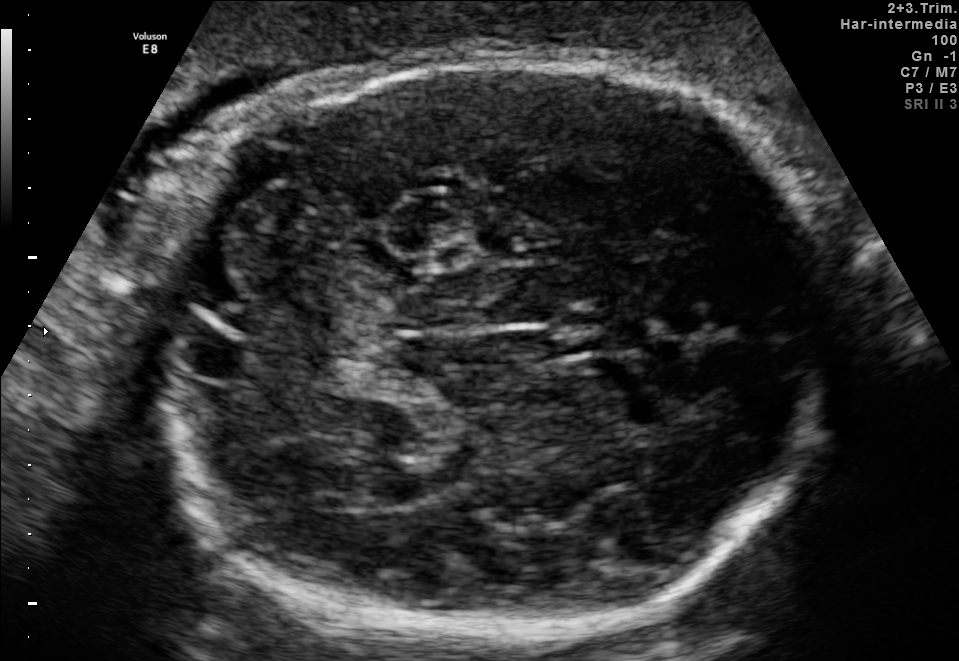
In this fetal brain, trans-cerebellum plane, give the bounding box of the fetal head.

[155,57,834,638]